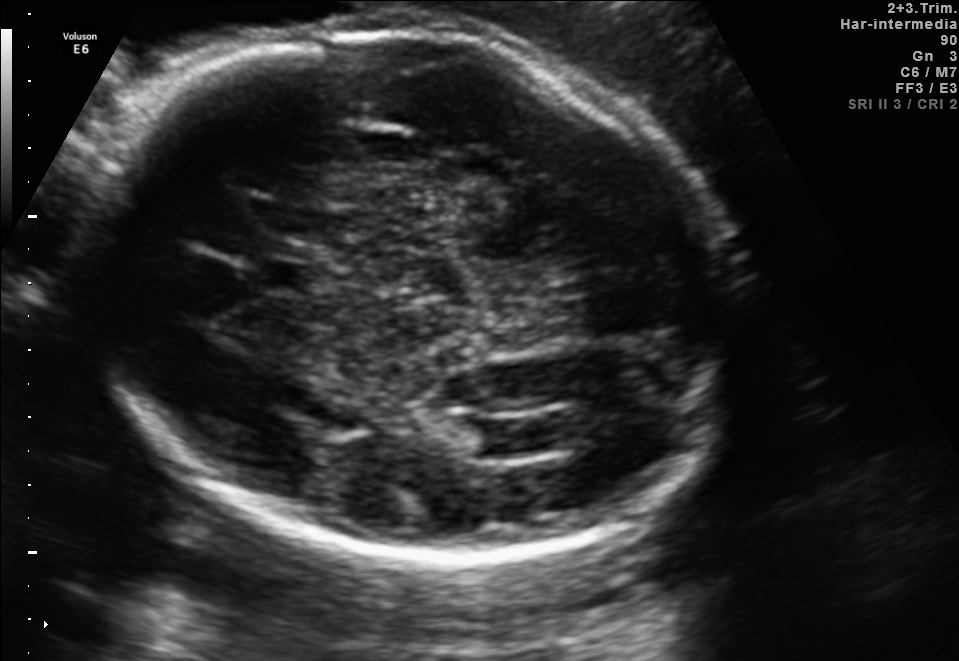
In this fetal brain, trans-ventricular plane, give the bounding box of the cavum septum pellucidum.

[229,244,332,305]